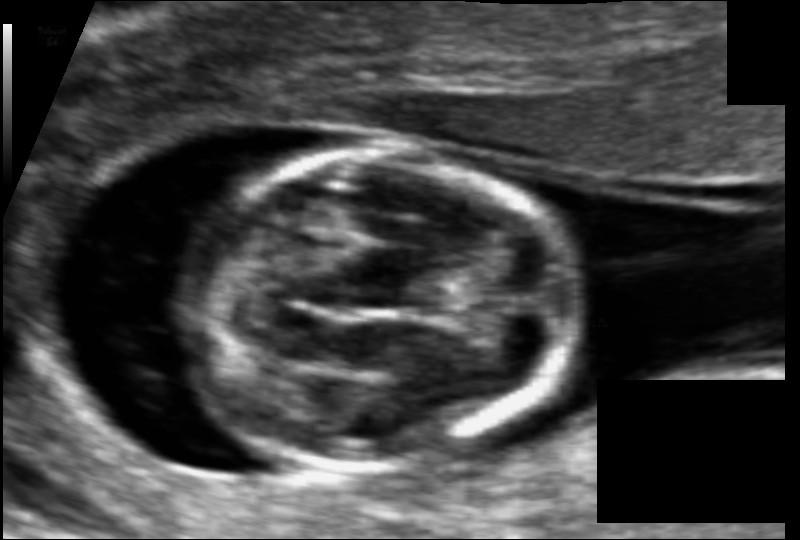
Fetal head ultrasound. Image width: 53.6 mm. Give [x1,y1,x2,y2] bounding boxes for each visible structure among: fetal head, CSP, LV.

Head: [186,154,567,469]